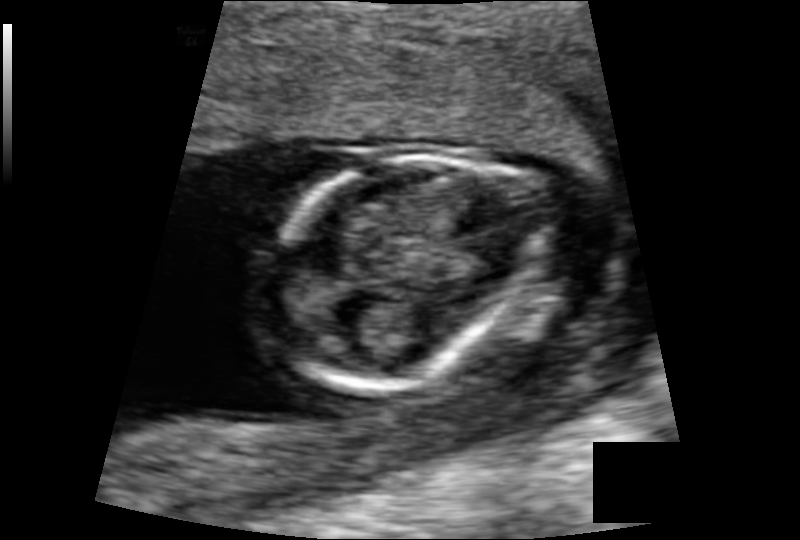
Estimate the fetal head circumference from this 2D ultrasound. Image width: 82.7 mm.

Head circumference: 84.2 mm.